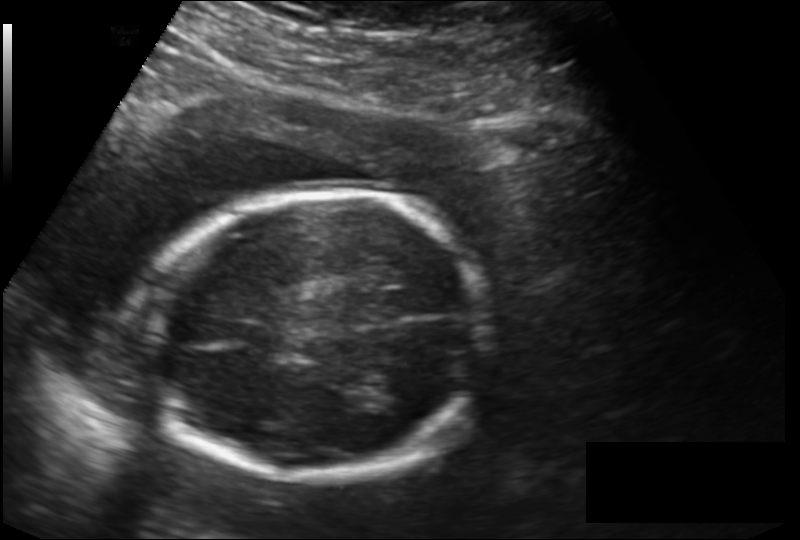
Measure the fetal head circumference shown in this ultrasound image. Image width: 133.1 mm.

Head circumference: 173.1 mm.